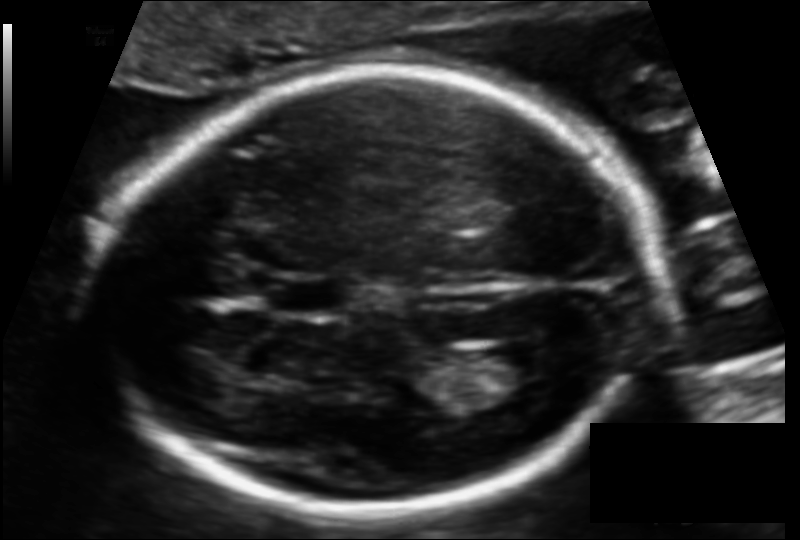
From this fetal ultrasound, estimate the head circumference (image width 89.8 mm).

Head circumference: 186.5 mm.